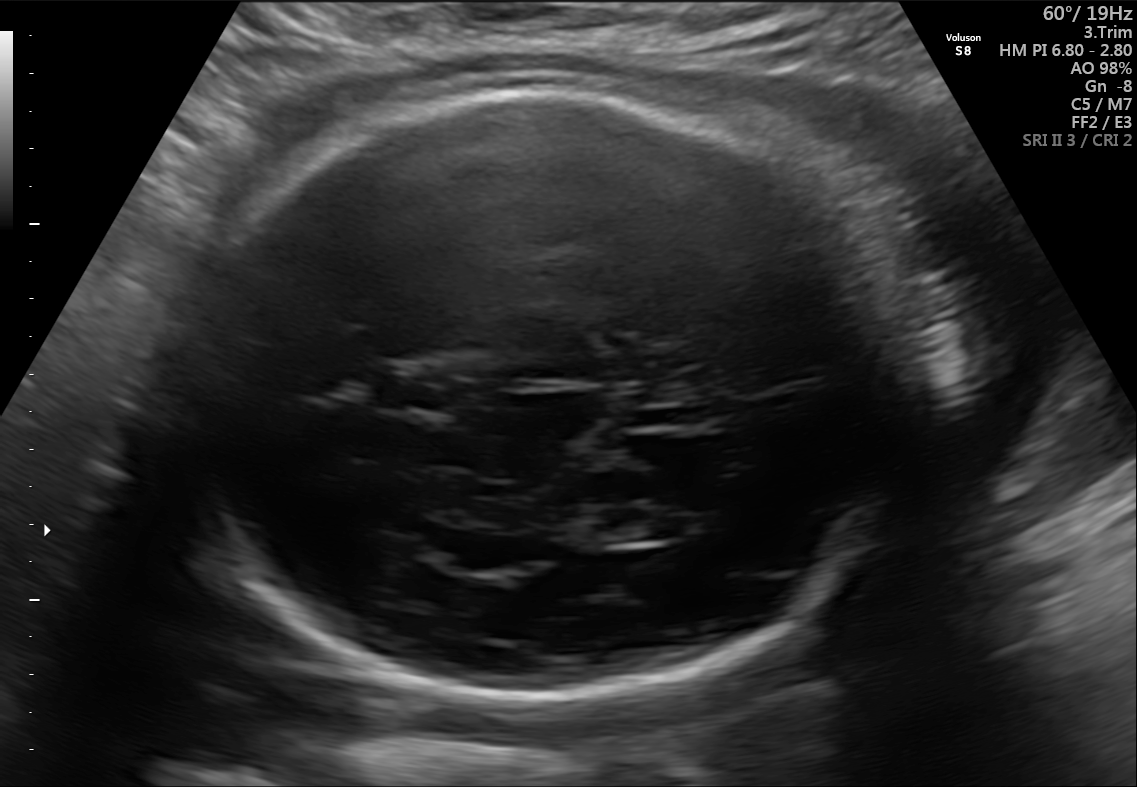
In this fetal brain, trans-thalamic plane, give the bounding box of the lateral ventricle.

[568,504,678,549]